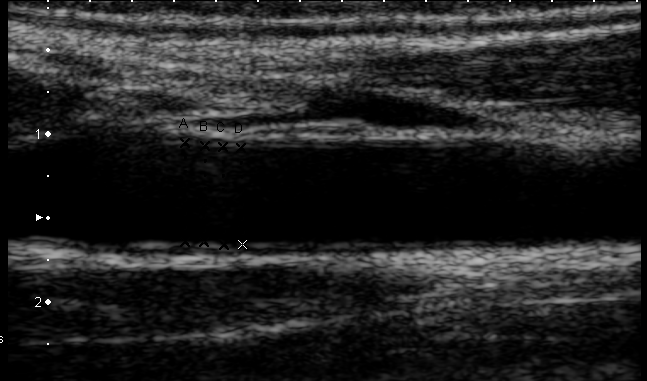
Which standard ultrasound plane is shown: fetal abdomen, fetal brain, fetal femur, fetal thorax, maternal cervix, or other? If it's fetal brain and one of the three standard brain planes (trans-thalamic, trans-cerebellum, trans-ventricular), name which.

Other